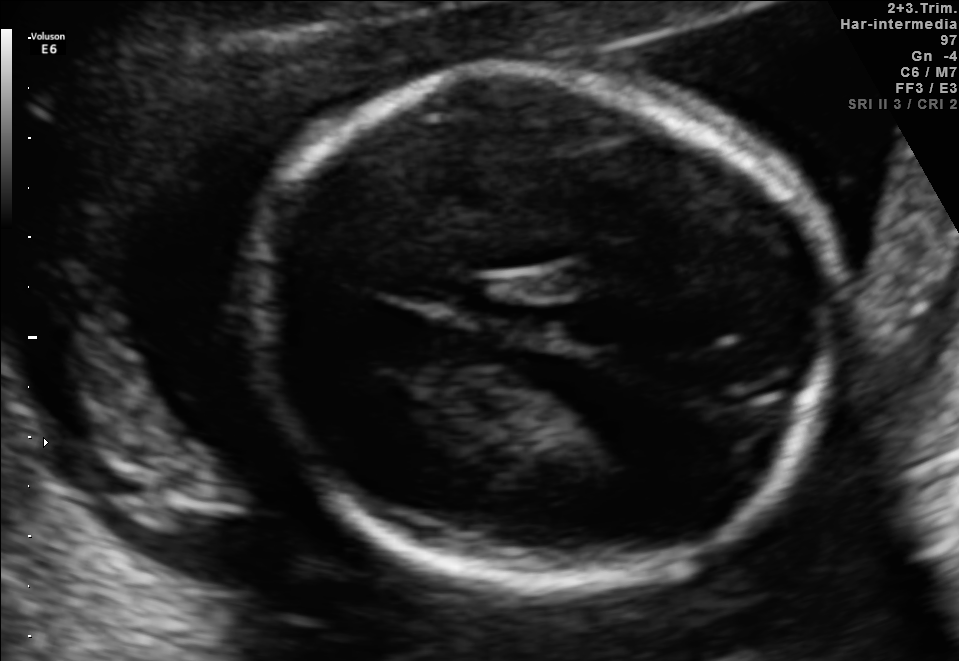
In this fetal brain, trans-thalamic plane, give bounding boxes for the head outline, cavum septum pellucidum (CSP), and lateral ventricle (LV), where visible.

Head: [250,61,831,582]